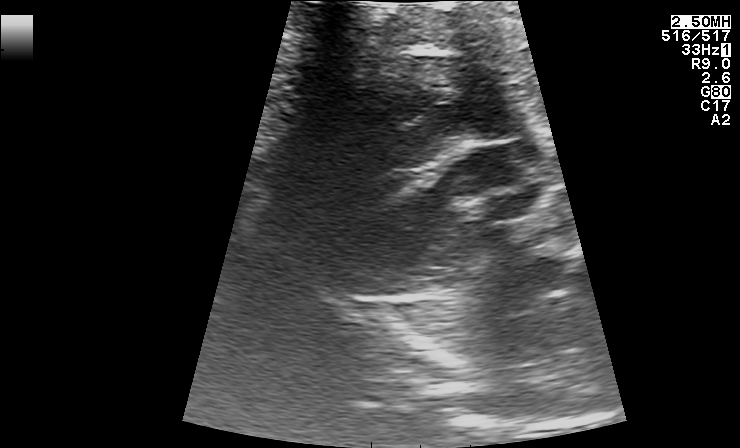
Classify this ultrasound image as one of these — fetal abdomen, fetal brain, fetal femur, fetal thorax, maternal cervix, or other. If it's fetal brain and one of the three standard brain planes (trans-thalamic, trans-cerebellum, trans-ventricular), name which.

Other